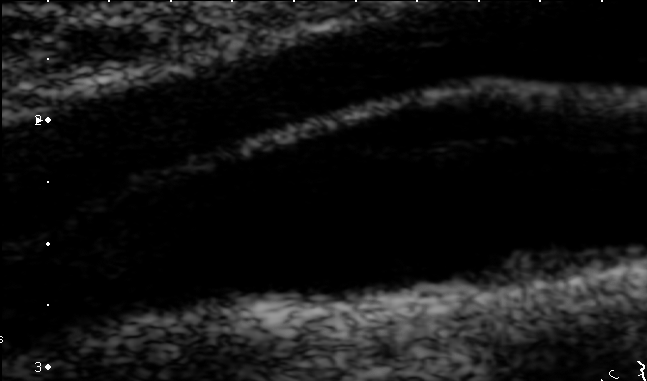
Which standard ultrasound plane is shown: fetal abdomen, fetal brain, fetal femur, fetal thorax, maternal cervix, or other? If it's fetal brain and one of the three standard brain planes (trans-thalamic, trans-cerebellum, trans-ventricular), name which.

Other